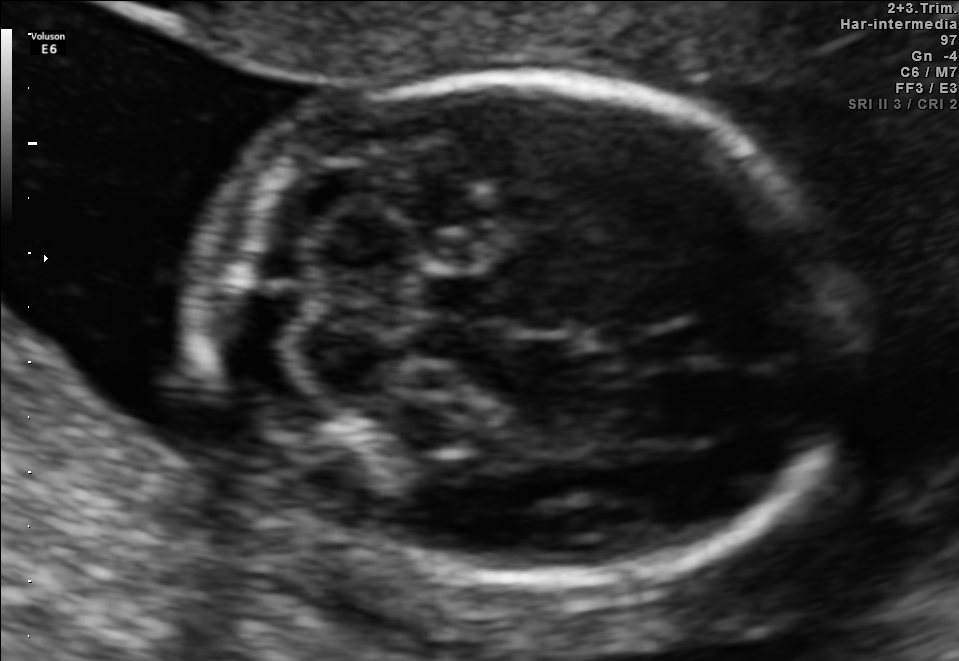
Fetal brain, trans-cerebellum plane. Locate the fetal head.

Head: [193,78,852,581]